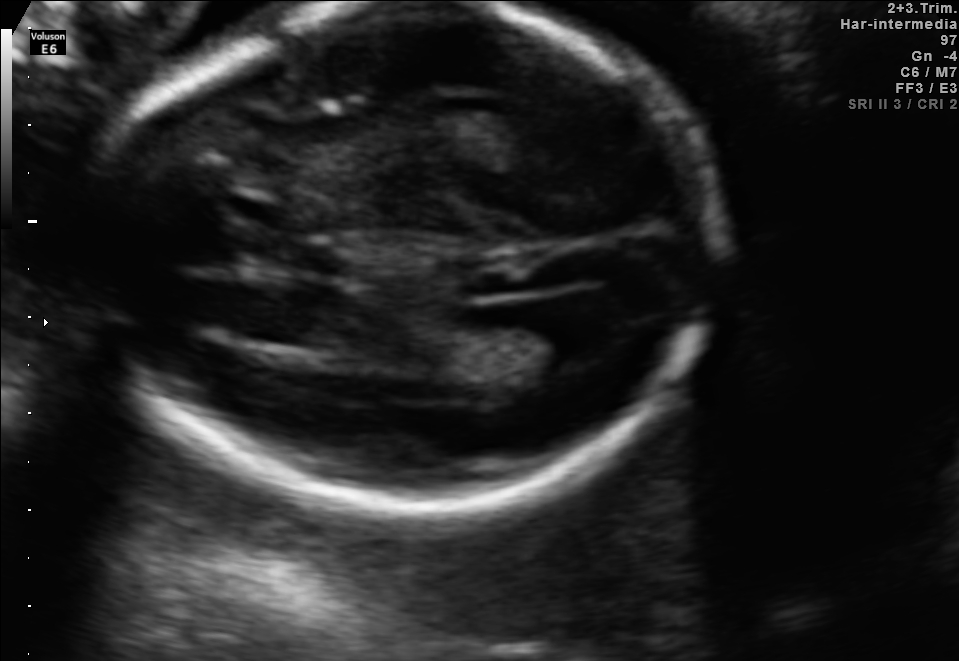
Classify this ultrasound image as one of these — fetal abdomen, fetal brain, fetal femur, fetal thorax, maternal cervix, or other. If it's fetal brain and one of the three standard brain planes (trans-thalamic, trans-cerebellum, trans-ventricular), name which.

Fetal brain (trans-ventricular plane)